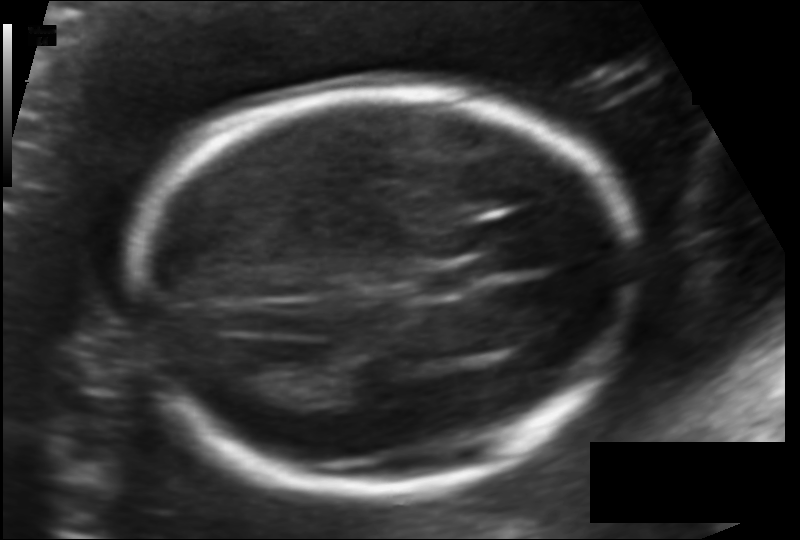
In this fetal head ultrasound, give the bounding box of the cavum septum pellucidum. Image width: 99.3 mm.

[412,262,481,302]